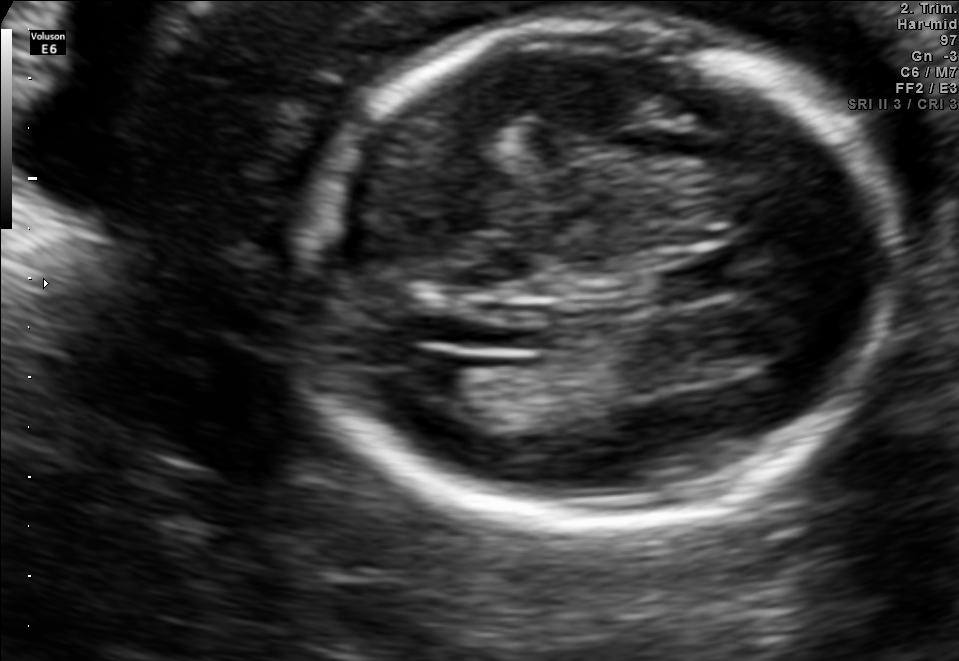
Fetal brain, trans-ventricular plane. Where is the cavum septum pellucidum?

CSP bounding box: [657,253,750,308]